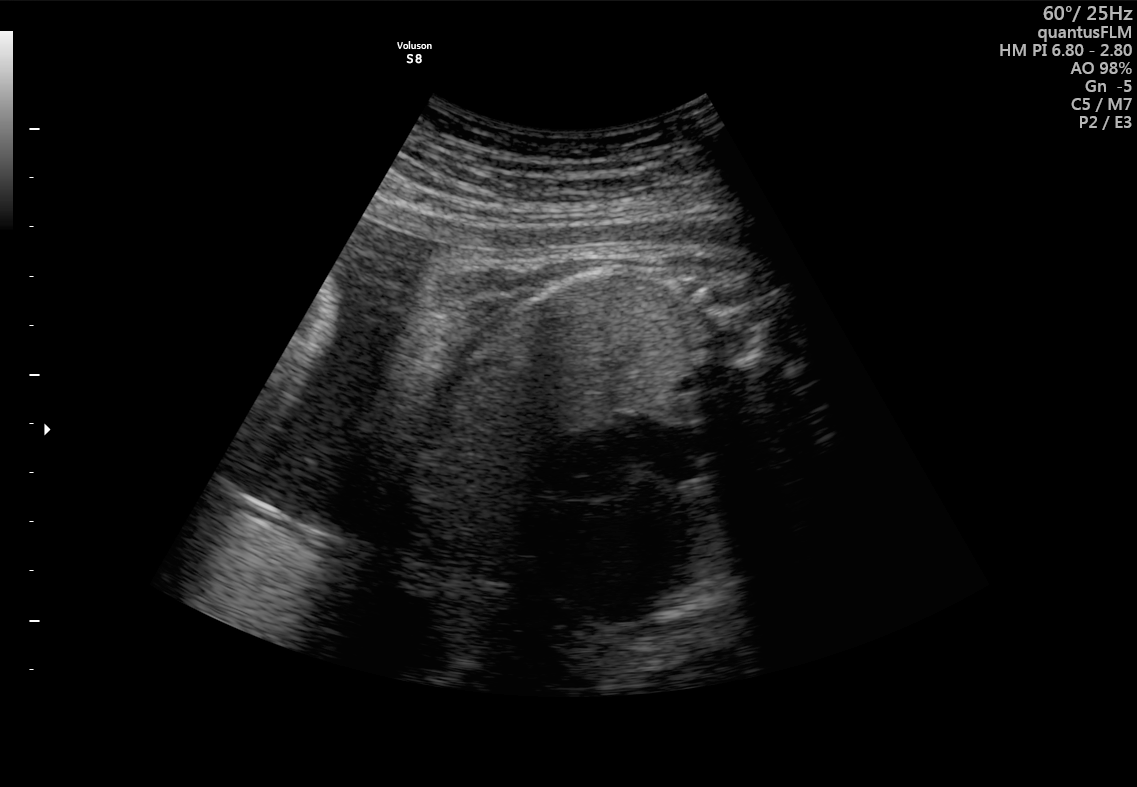
Identify the standard plane in this ultrasound image: fetal abdomen, fetal brain, fetal femur, fetal thorax, maternal cervix, or other. If it's fetal brain and one of the three standard brain planes (trans-thalamic, trans-cerebellum, trans-ventricular), name which.

Fetal thorax